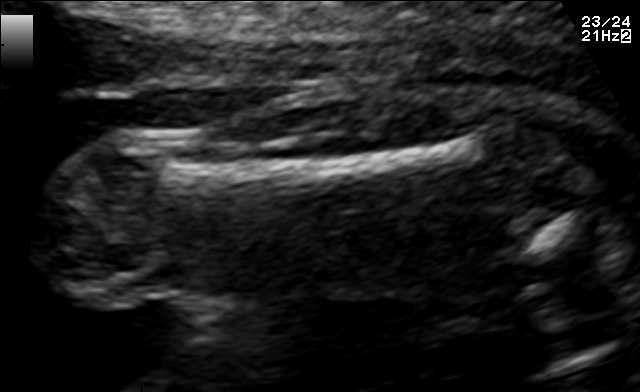
This is a 2D ultrasound frame. Does it show fetal abdomen, fetal brain, fetal femur, fetal thorax, maternal cervix, or other? If it's fetal brain and one of the three standard brain planes (trans-thalamic, trans-cerebellum, trans-ventricular), name which.

Fetal femur